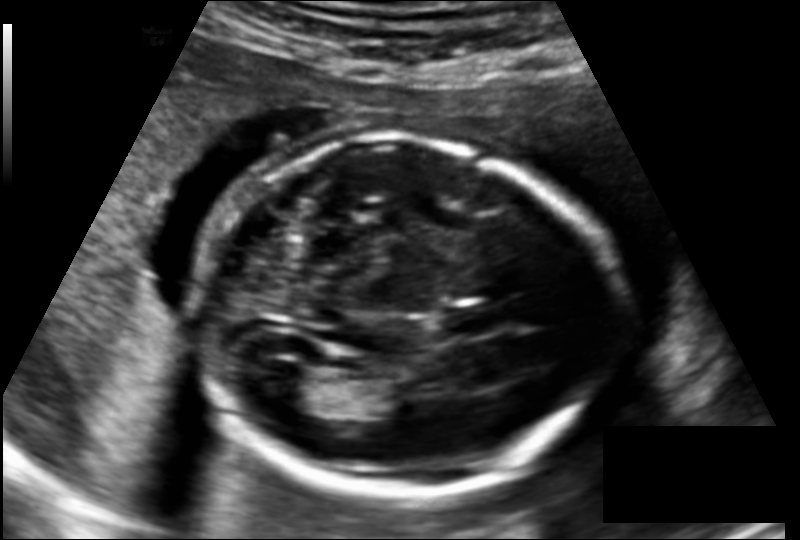
Measure the fetal head circumference shown in this ultrasound image. Image width: 115.9 mm.

Head circumference: 183.1 mm.